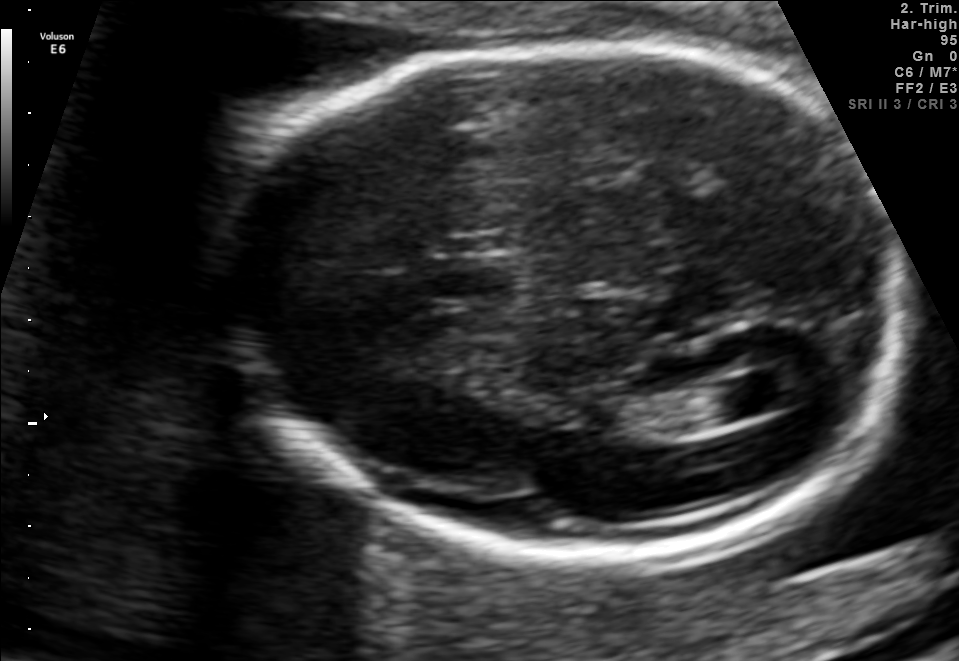
Fetal brain, trans-ventricular plane. Give [x1,y1,x2,y2] bounding boxes for each visible structure among: fetal head, CSP, LV.

Head: [210,40,907,561]
CSP: [424,255,516,304]
Lateral ventricle: [701,361,806,430]